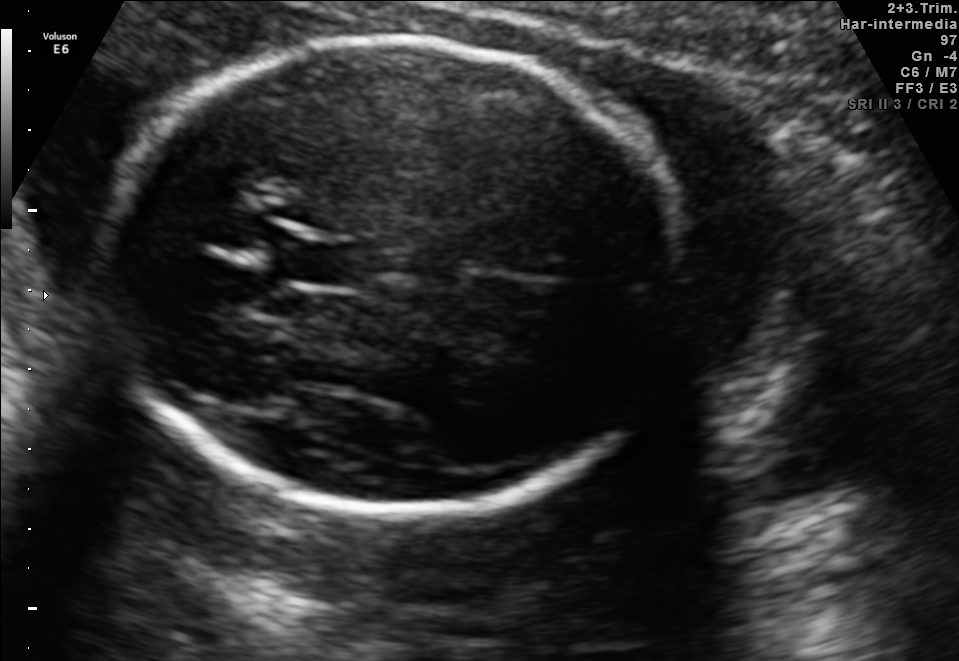
Fetal brain, trans-thalamic plane. Give [x1,y1,x2,y2] bounding boxes for each visible structure among: fetal head, CSP, LV.

Head: [99,40,688,513]
CSP: [280,239,364,288]